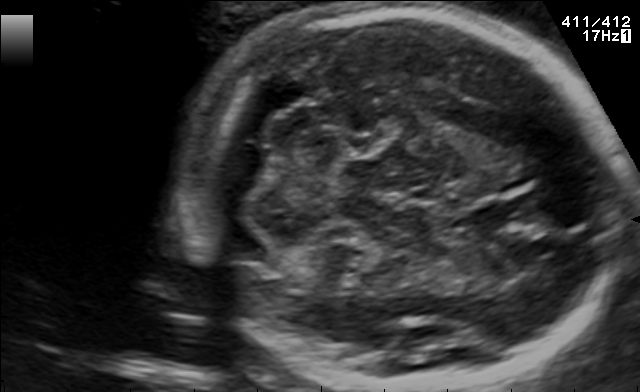
In this fetal brain, trans-cerebellum plane, give the bounding box of the fetal head.

[191,4,619,387]